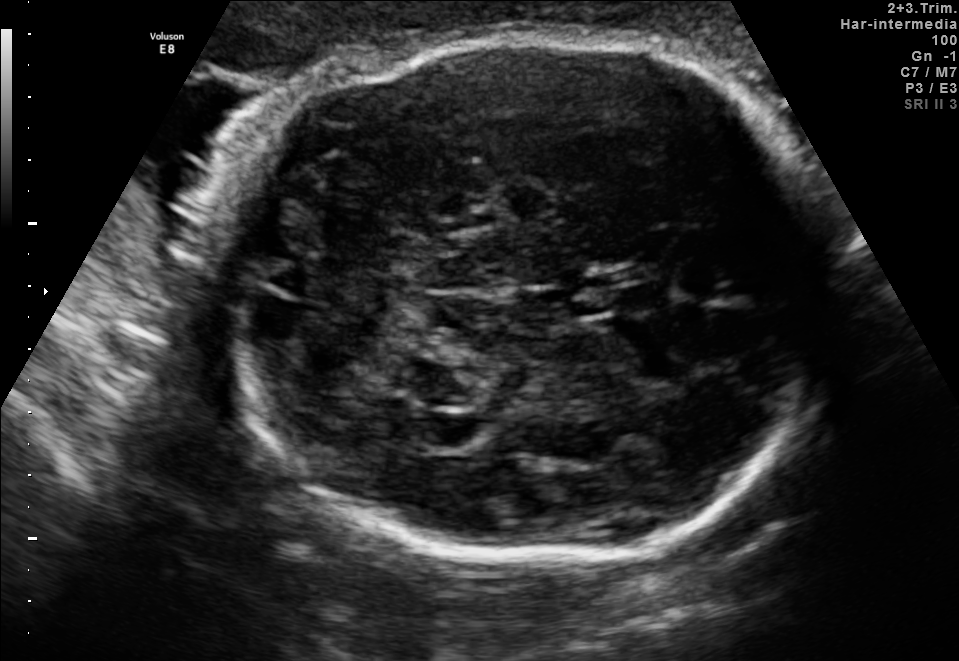
Identify the standard plane in this ultrasound image: fetal abdomen, fetal brain, fetal femur, fetal thorax, maternal cervix, or other. If it's fetal brain and one of the three standard brain planes (trans-thalamic, trans-cerebellum, trans-ventricular), name which.

Fetal brain (trans-cerebellum plane)